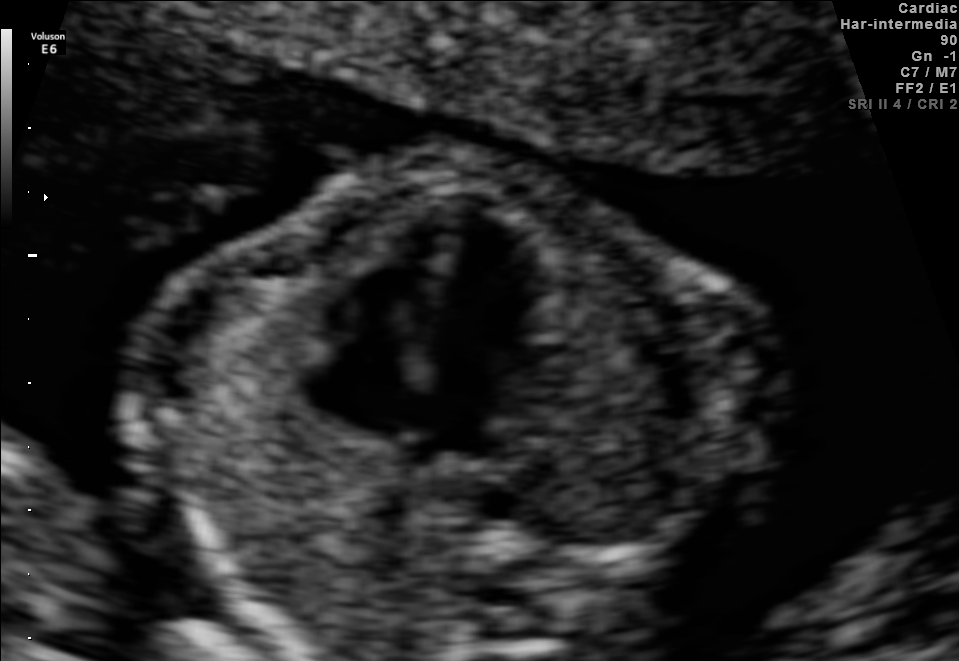
This is a 2D ultrasound frame. Does it show fetal abdomen, fetal brain, fetal femur, fetal thorax, maternal cervix, or other? If it's fetal brain and one of the three standard brain planes (trans-thalamic, trans-cerebellum, trans-ventricular), name which.

Fetal thorax